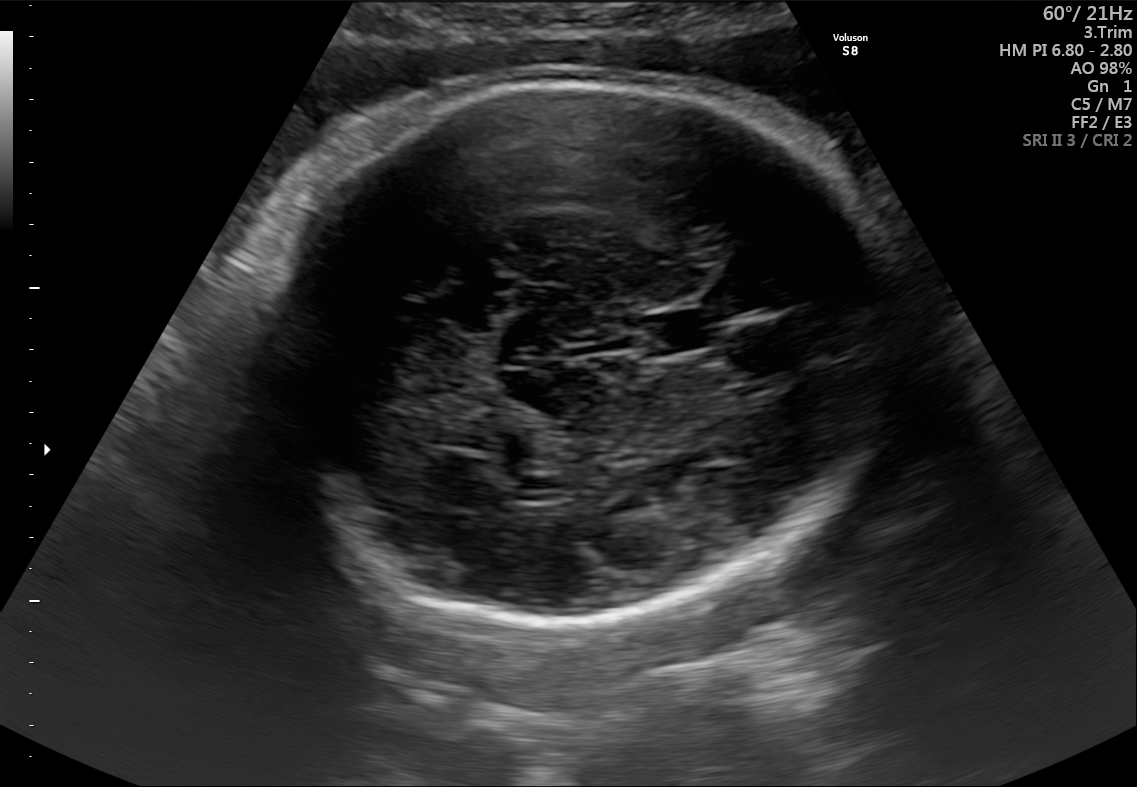
Fetal brain, trans-thalamic plane. Locate the fetal head and, if visible, the cavum septum pellucidum (CSP) and lateral ventricle (LV). Give bounding boxes as [x1,y1,x2,y2].

Head: [263,75,916,614]
CSP: [641,302,731,359]